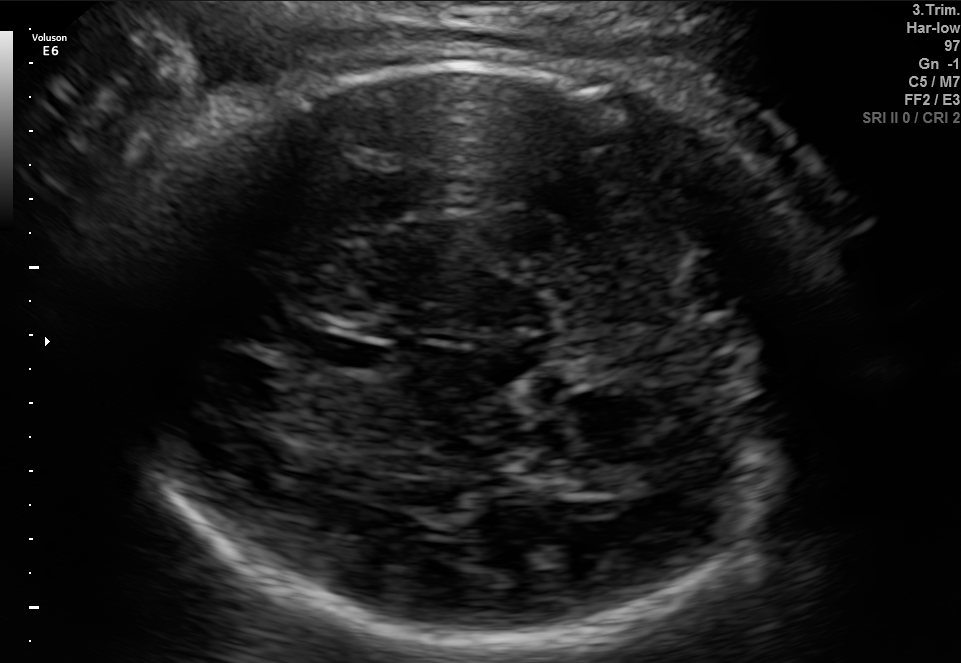
In this fetal brain, trans-thalamic plane, give the bounding box of the fetal head.

[107,60,824,655]